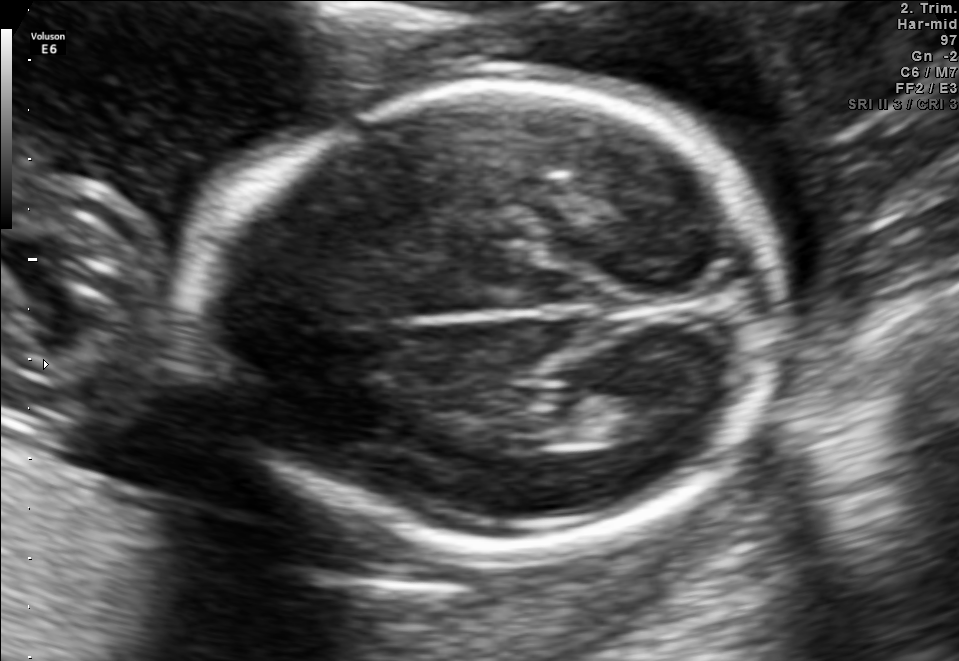
Fetal brain, trans-thalamic plane. Locate the fetal head and, if visible, the cavum septum pellucidum (CSP) and lateral ventricle (LV). Give bounding boxes as [x1,y1,x2,y2].

Head: [180,80,789,553]
Lateral ventricle: [592,382,702,447]